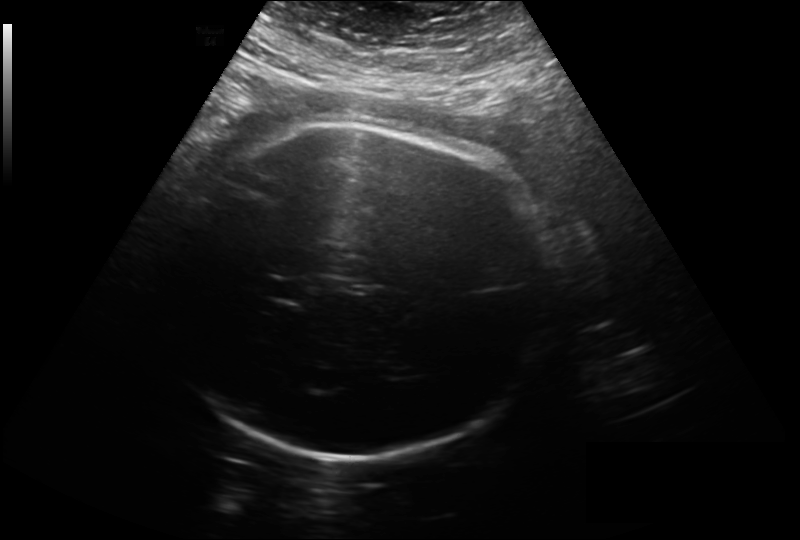
Fetal head ultrasound. Image width: 208.8 mm. Locate the fetal head.

Head: [167,123,546,460]